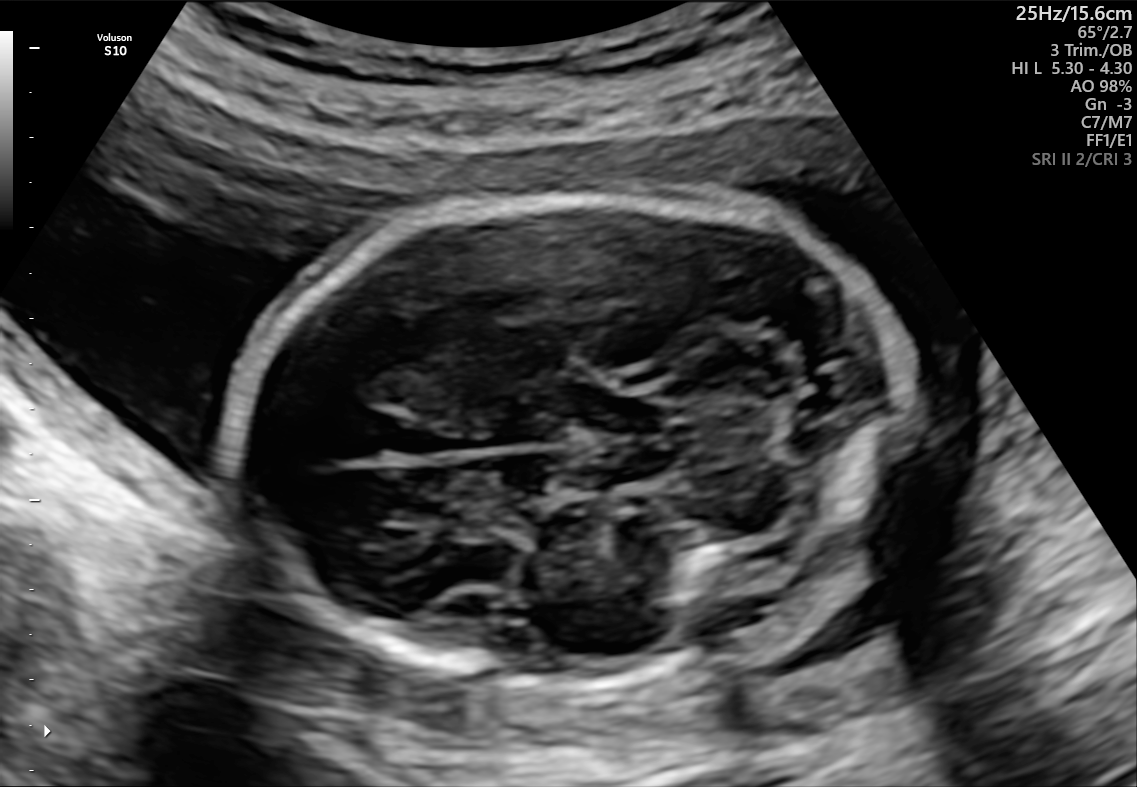
Which standard ultrasound plane is shown: fetal abdomen, fetal brain, fetal femur, fetal thorax, maternal cervix, or other? If it's fetal brain and one of the three standard brain planes (trans-thalamic, trans-cerebellum, trans-ventricular), name which.

Fetal brain (trans-cerebellum plane)